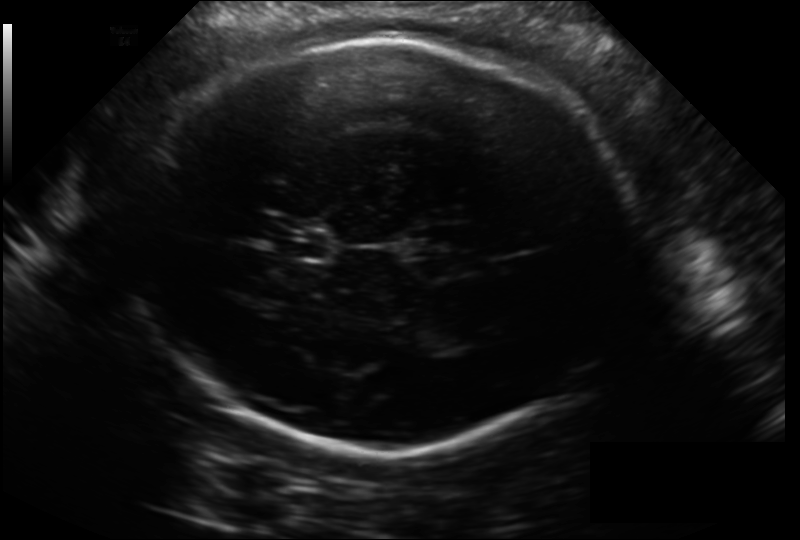
In this fetal head ultrasound, give the bounding box of the fetal head. Image width: 168.5 mm.

[130,37,630,451]